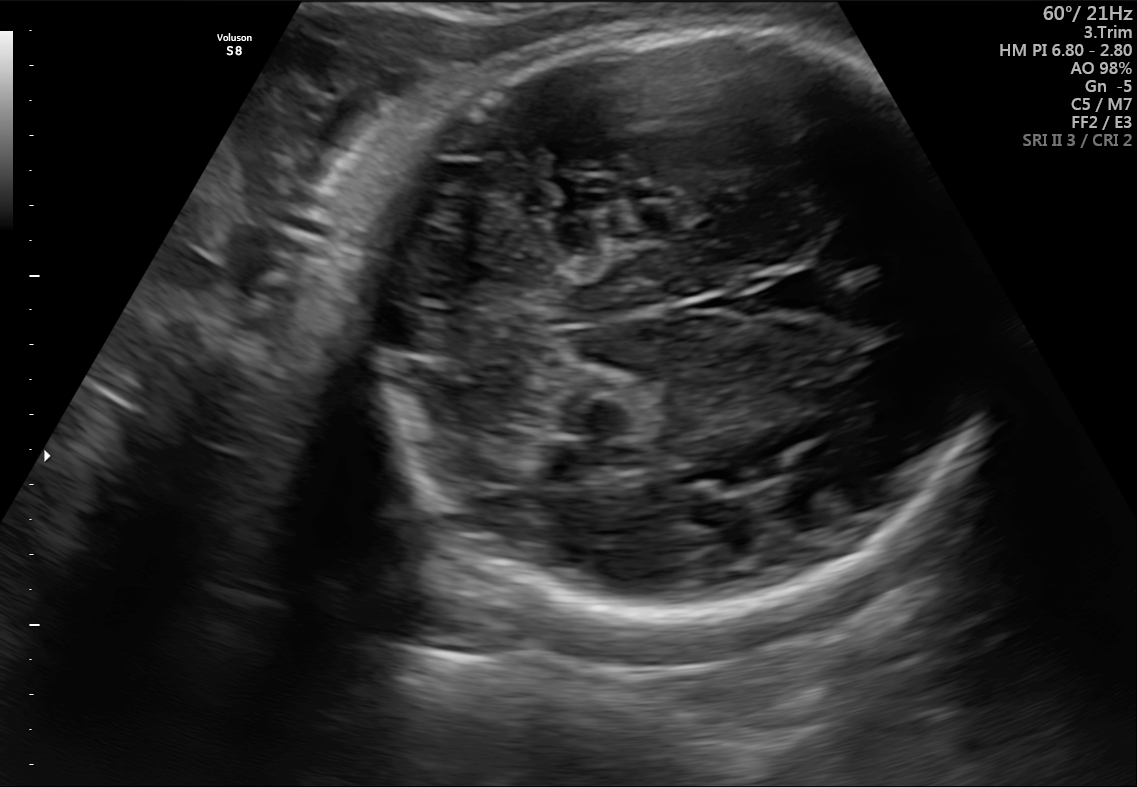
Fetal brain, trans-cerebellum plane. Where is the cavum septum pellucidum?

CSP bounding box: [761,262,841,319]